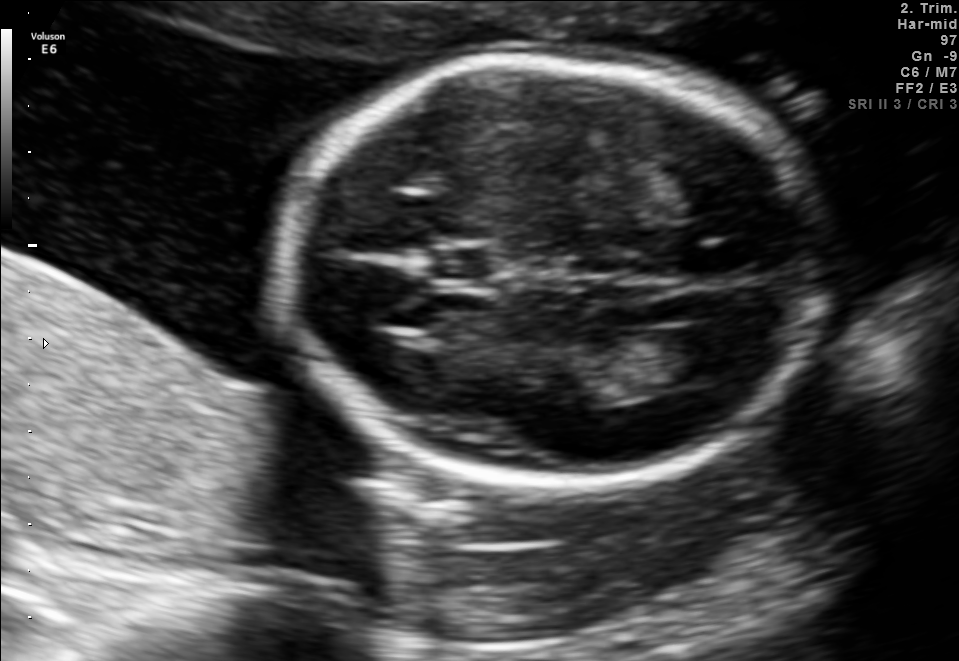
In this fetal brain, trans-ventricular plane, give the bounding box of the fetal head.

[268,50,843,495]